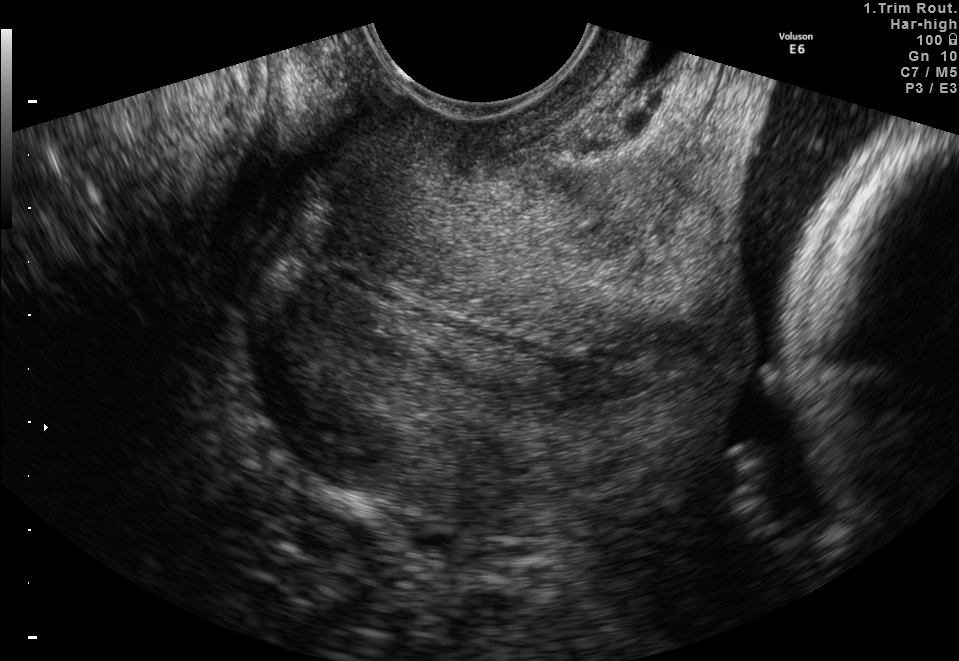
Classify this ultrasound image as one of these — fetal abdomen, fetal brain, fetal femur, fetal thorax, maternal cervix, or other. If it's fetal brain and one of the three standard brain planes (trans-thalamic, trans-cerebellum, trans-ventricular), name which.

Maternal cervix